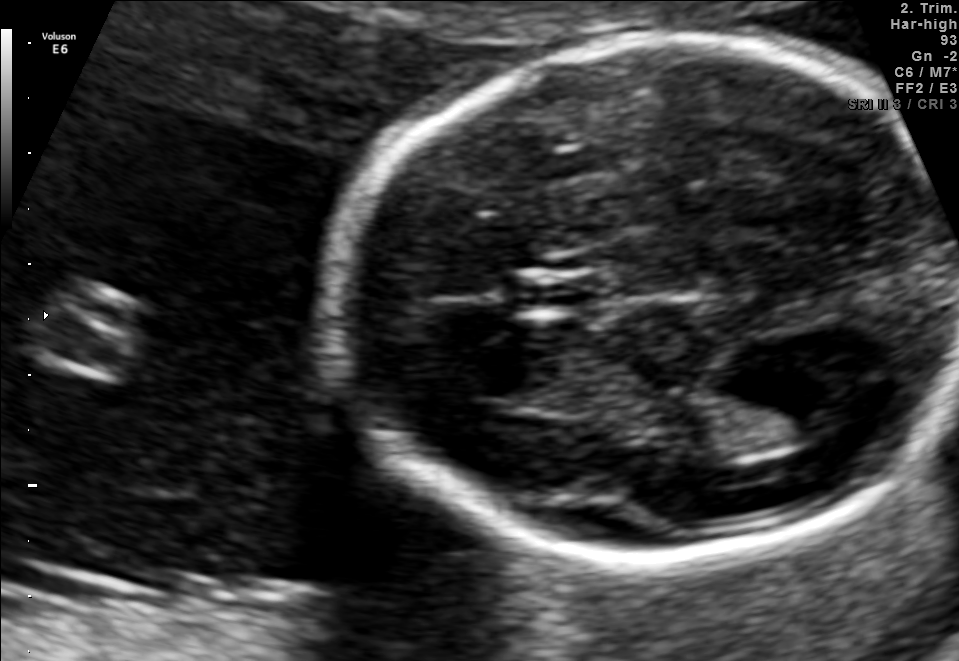
Fetal brain, trans-thalamic plane. Where is the fetal head?

Head bounding box: [334,34,951,557]